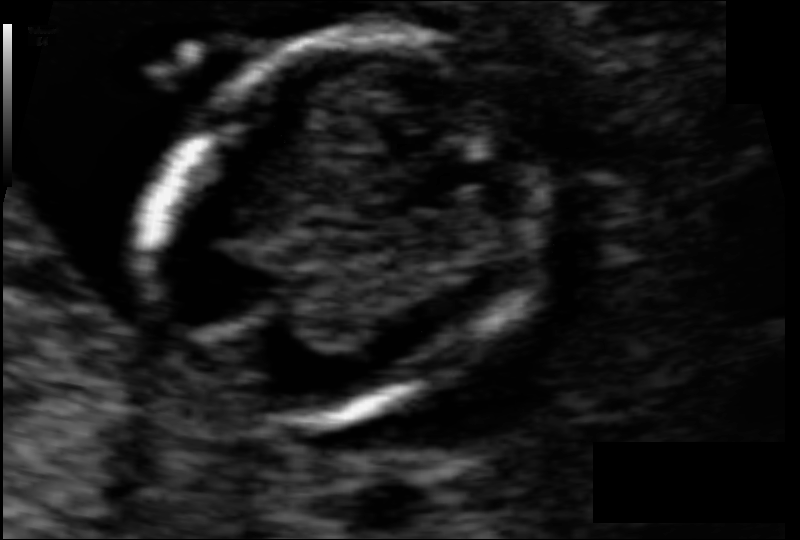
In this fetal head ultrasound, give the bounding box of the fetal head. Image width: 48.5 mm.

[148,37,539,418]